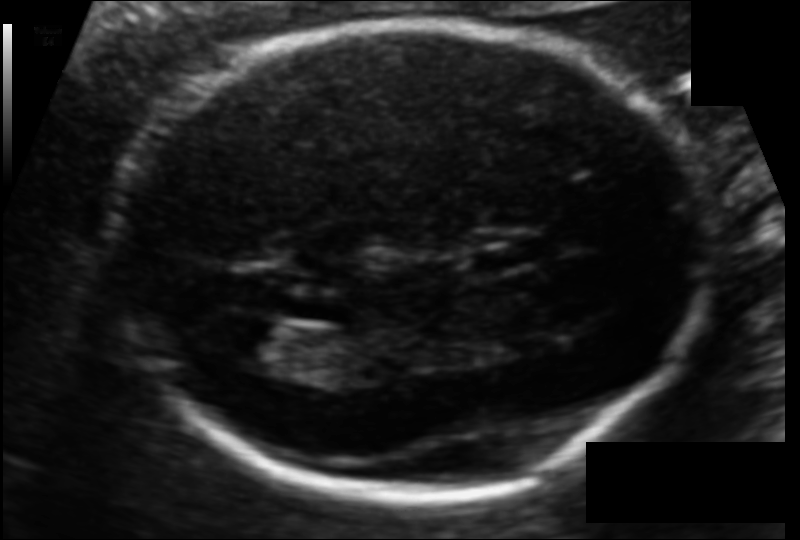
What is the fetal head circumference? Image width is 85.1 mm.

182.9 mm